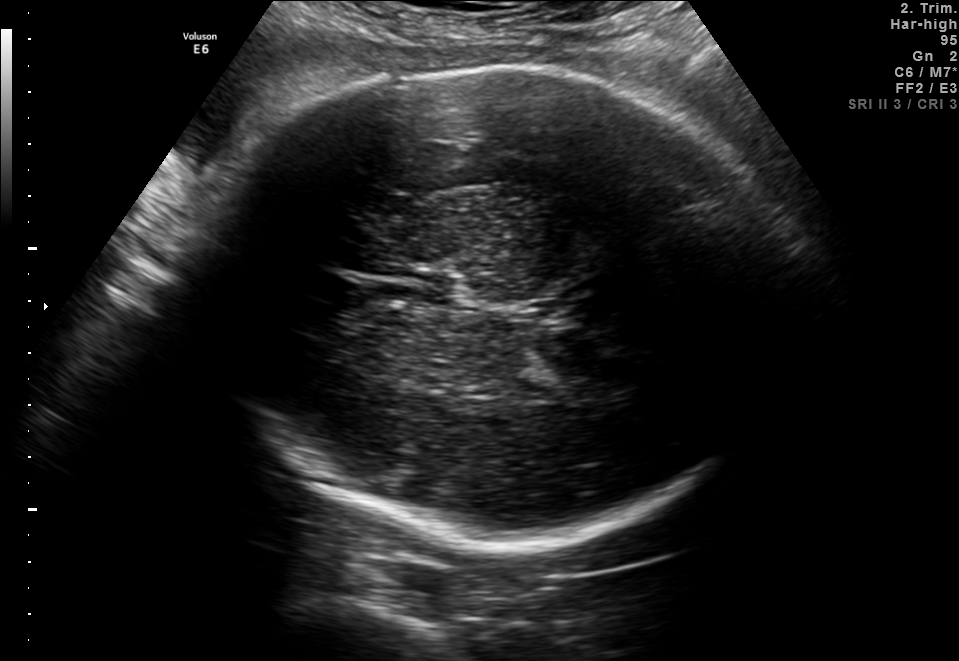
Which standard ultrasound plane is shown: fetal abdomen, fetal brain, fetal femur, fetal thorax, maternal cervix, or other? If it's fetal brain and one of the three standard brain planes (trans-thalamic, trans-cerebellum, trans-ventricular), name which.

Fetal brain (trans-thalamic plane)